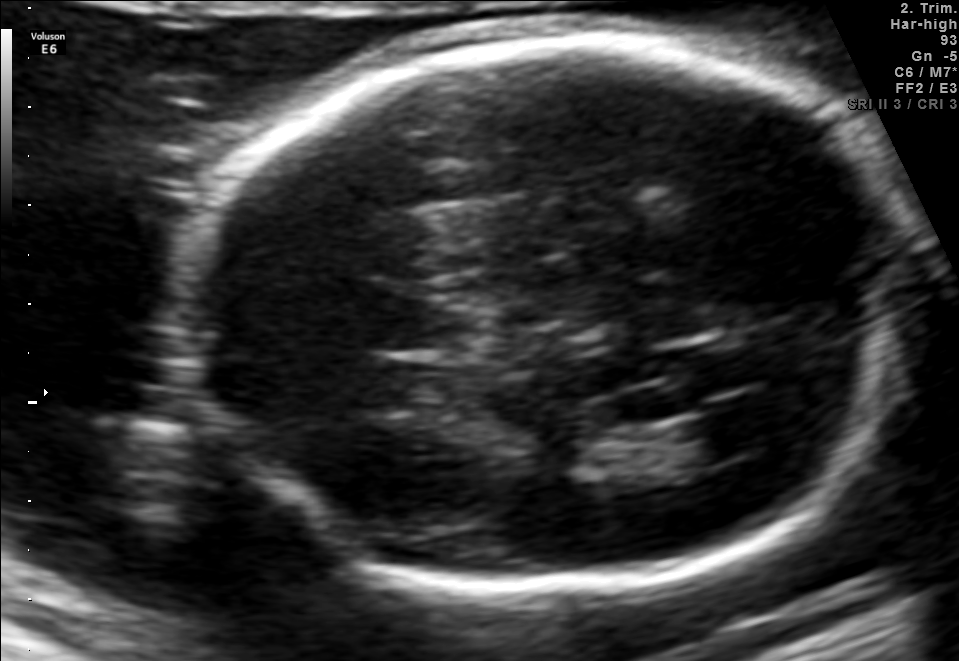
In this fetal brain, trans-ventricular plane, give the bounding box of the fetal head.

[159,31,932,606]